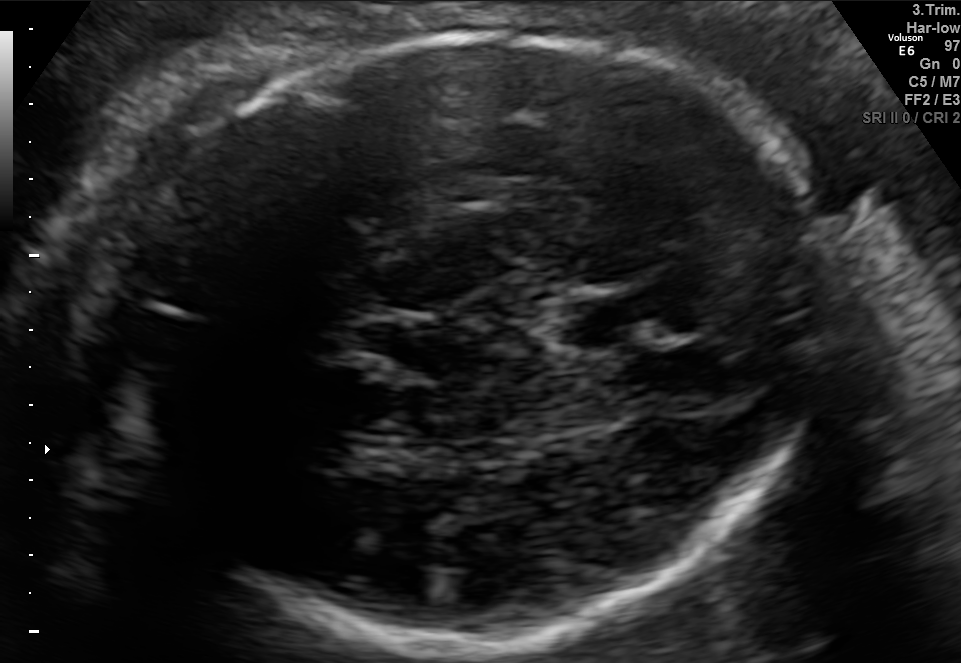
Fetal brain, trans-thalamic plane. Give [x1,y1,x2,y2] bounding boxes for each visible structure among: fetal head, CSP, LV.

Head: [92,36,829,653]
CSP: [551,279,668,358]